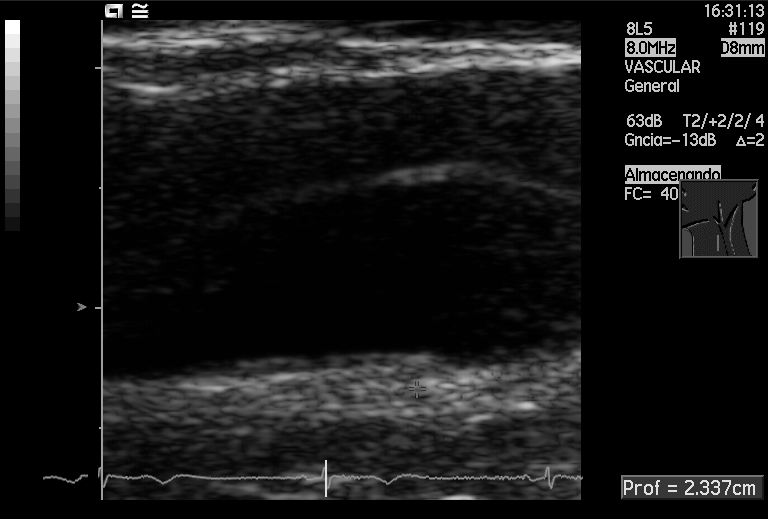
Identify the standard plane in this ultrasound image: fetal abdomen, fetal brain, fetal femur, fetal thorax, maternal cervix, or other. If it's fetal brain and one of the three standard brain planes (trans-thalamic, trans-cerebellum, trans-ventricular), name which.

Other